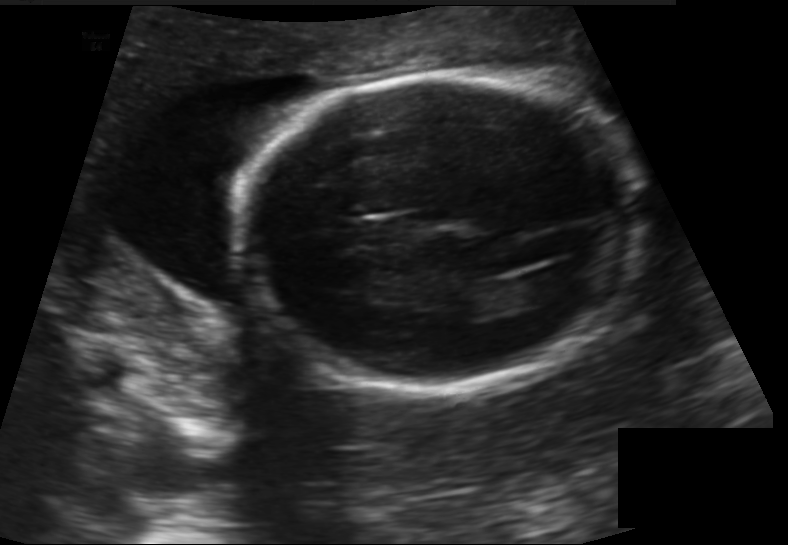
Estimate the fetal head circumference from this 2D ultrasound. Image width: 122.2 mm.

Head circumference: 177.6 mm.